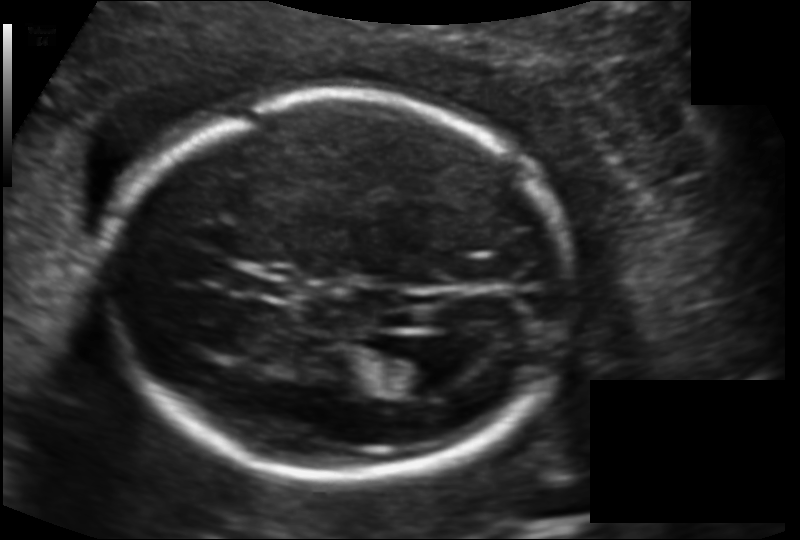
In this fetal head ultrasound, give the bounding box of the fetal head. Image width: 107.3 mm.

[108,92,565,482]